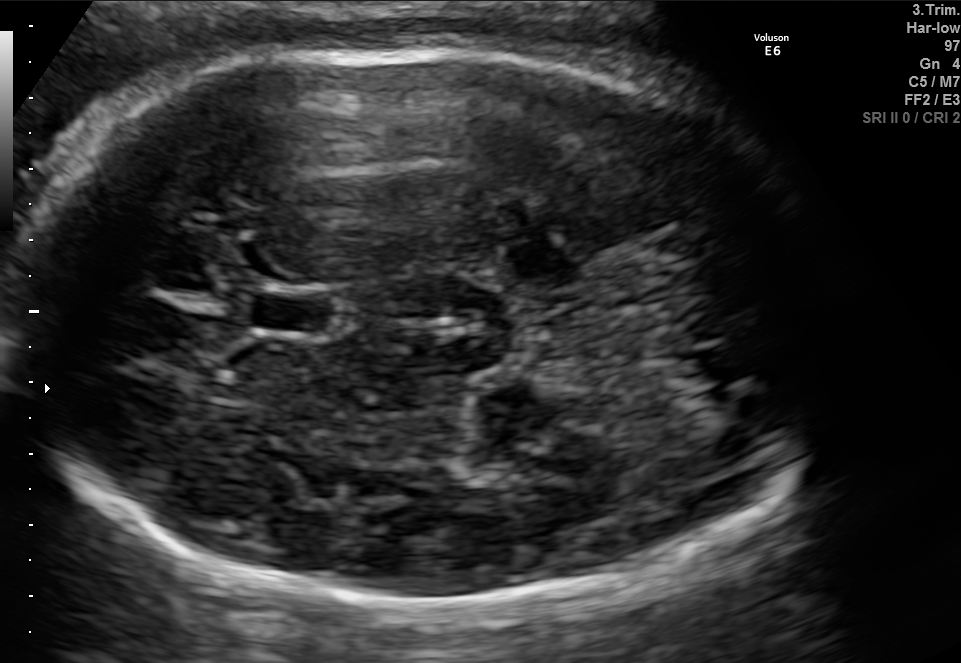
Fetal brain, trans-thalamic plane. Locate the fetal head.

Head: [7,48,830,605]